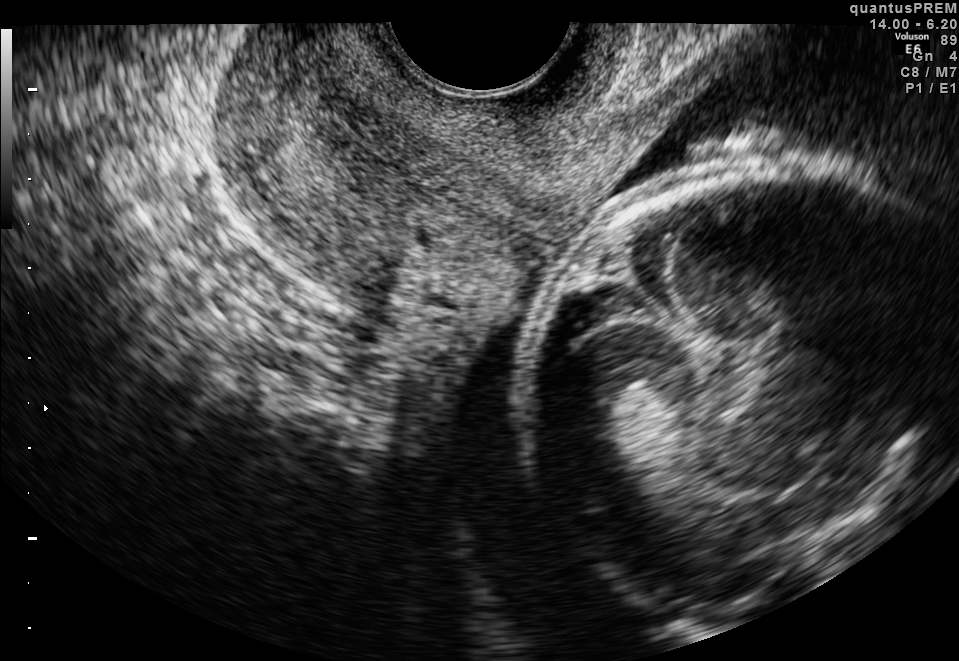
Classify this ultrasound image as one of these — fetal abdomen, fetal brain, fetal femur, fetal thorax, maternal cervix, or other. If it's fetal brain and one of the three standard brain planes (trans-thalamic, trans-cerebellum, trans-ventricular), name which.

Maternal cervix